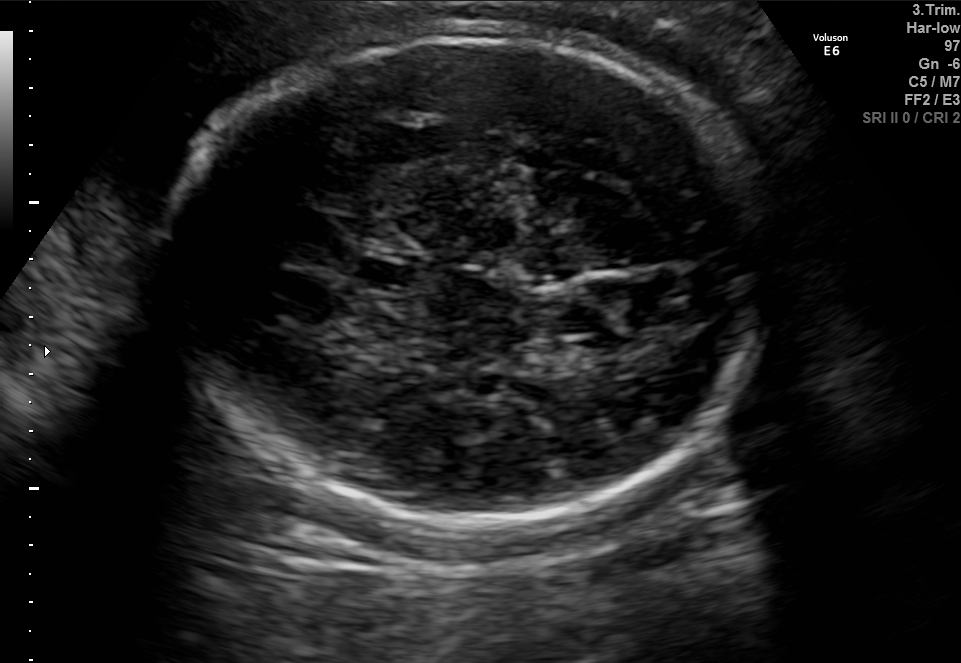
Fetal brain, trans-thalamic plane. Locate the fetal head and, if visible, the cavum septum pellucidum (CSP) and lateral ventricle (LV). Give bounding boxes as [x1,y1,x2,y2].

Head: [165,32,780,533]
CSP: [353,257,415,288]